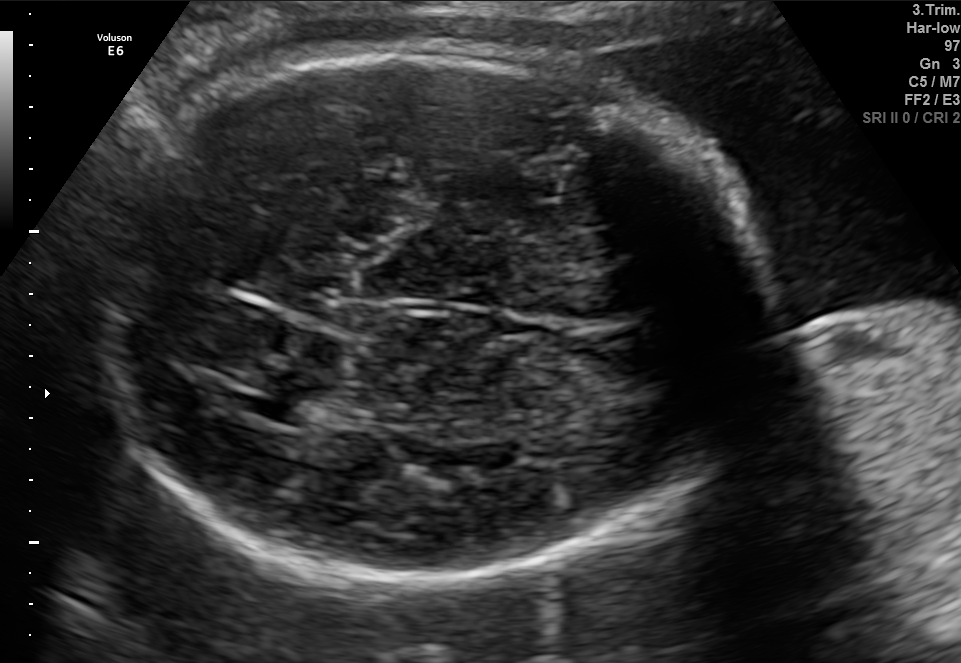
Fetal brain, trans-thalamic plane. Locate the fetal head.

Head: [86,43,775,580]